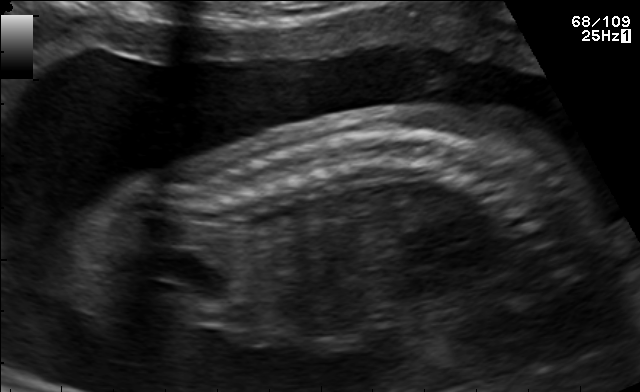
Identify the standard plane in this ultrasound image: fetal abdomen, fetal brain, fetal femur, fetal thorax, maternal cervix, or other. If it's fetal brain and one of the three standard brain planes (trans-thalamic, trans-cerebellum, trans-ventricular), name which.

Other